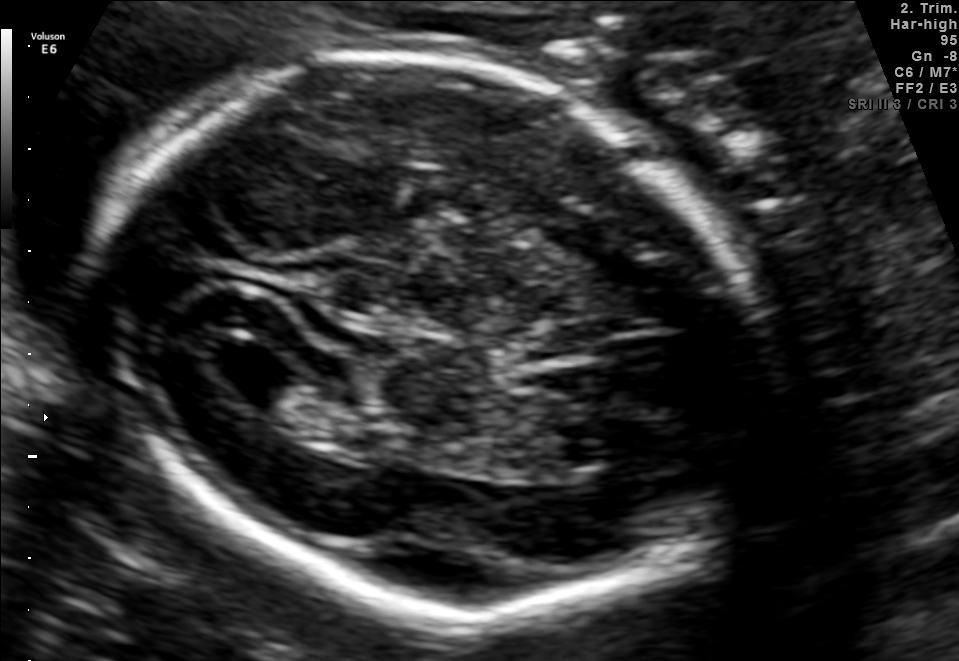
Fetal brain, trans-ventricular plane. Locate the lateral ventricle.

Lateral ventricle: [199,324,301,414]